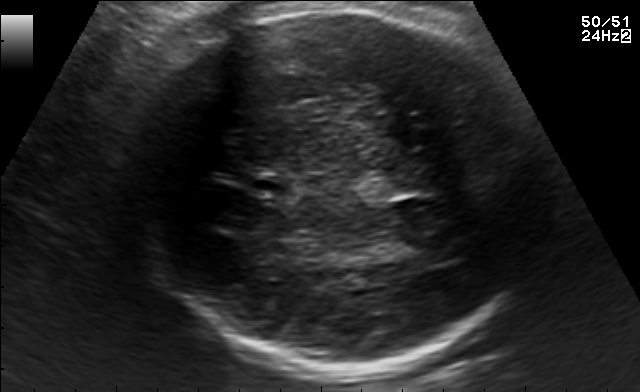
Fetal brain, trans-thalamic plane. Locate the cavum septum pellucidum.

CSP: [251,175,290,195]